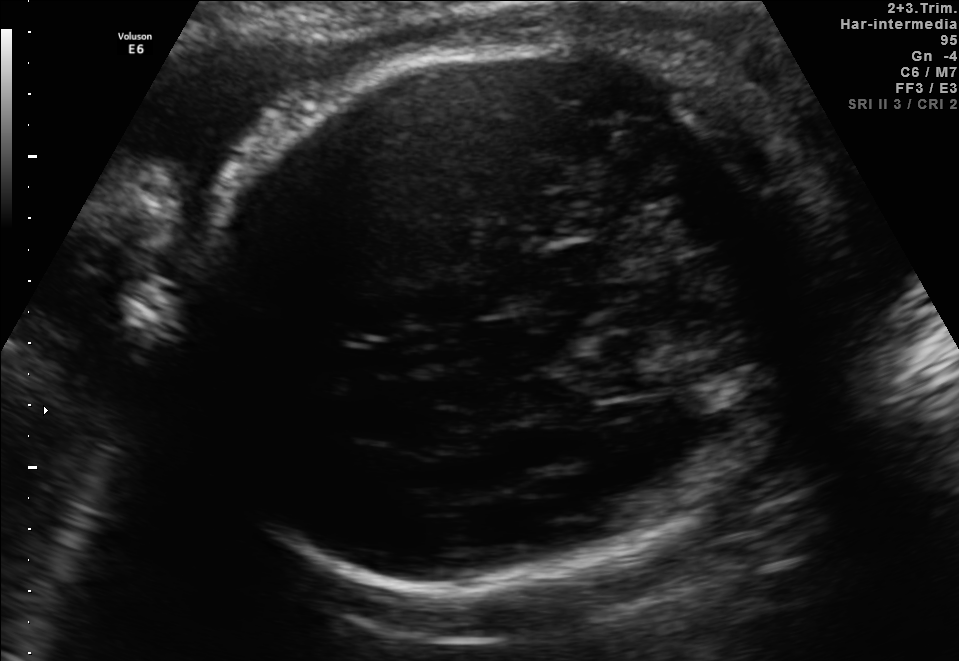
Fetal brain, trans-cerebellum plane. Where is the fetal head?

Head bounding box: [187,44,762,587]